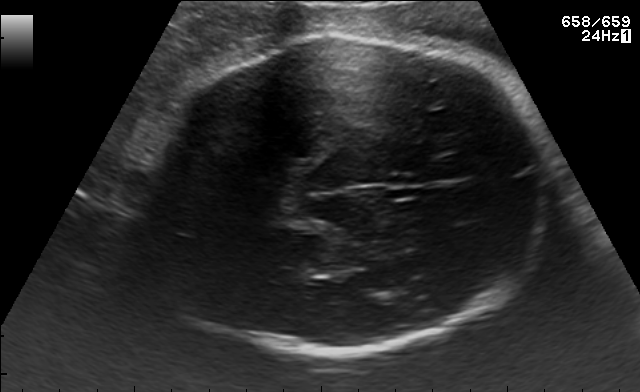
Fetal brain, trans-thalamic plane. Give [x1,y1,x2,y2] bounding boxes for each visible structure among: fetal head, CSP, LV.

Head: [120,37,552,351]